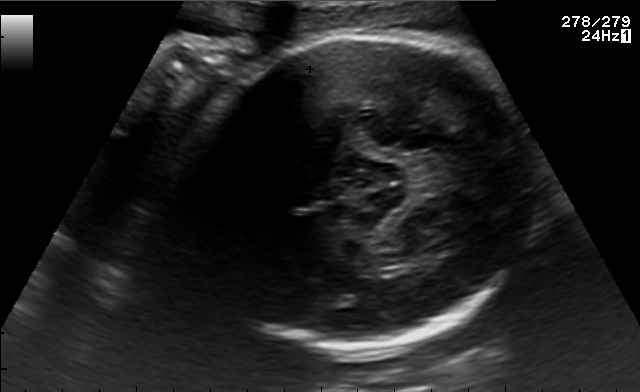
In this fetal brain, trans-thalamic plane, give the bounding box of the fetal head.

[182,35,541,351]